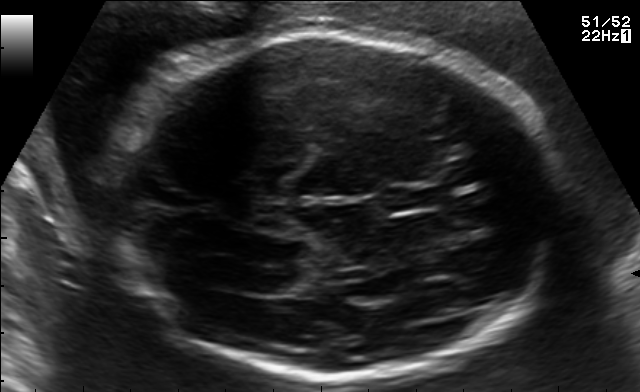
Which standard ultrasound plane is shown: fetal abdomen, fetal brain, fetal femur, fetal thorax, maternal cervix, or other? If it's fetal brain and one of the three standard brain planes (trans-thalamic, trans-cerebellum, trans-ventricular), name which.

Fetal brain (trans-ventricular plane)